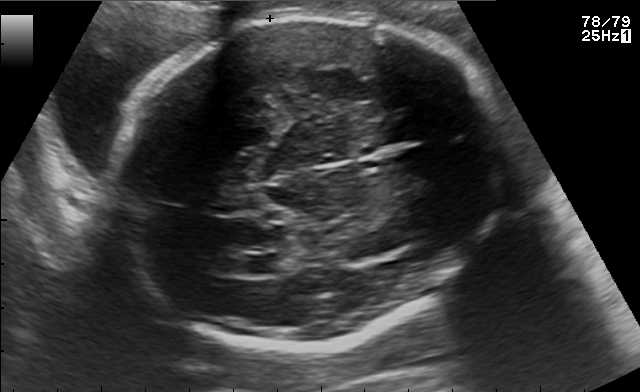
In this fetal brain, trans-ventricular plane, give the bounding box of the lateral ventricle.

[233,253,282,274]